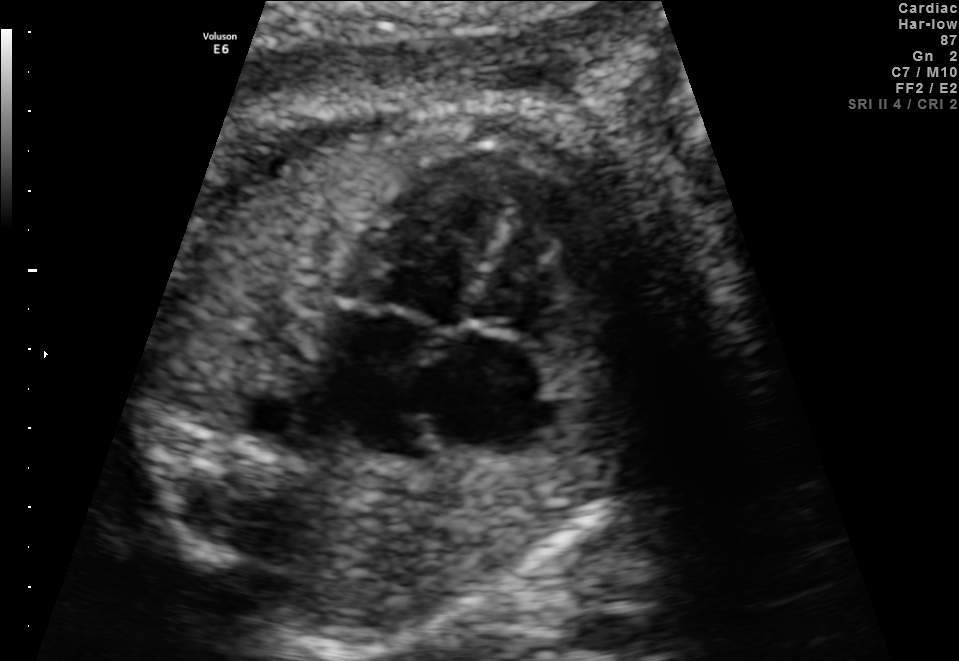
This is a 2D ultrasound frame. Does it show fetal abdomen, fetal brain, fetal femur, fetal thorax, maternal cervix, or other? If it's fetal brain and one of the three standard brain planes (trans-thalamic, trans-cerebellum, trans-ventricular), name which.

Fetal thorax